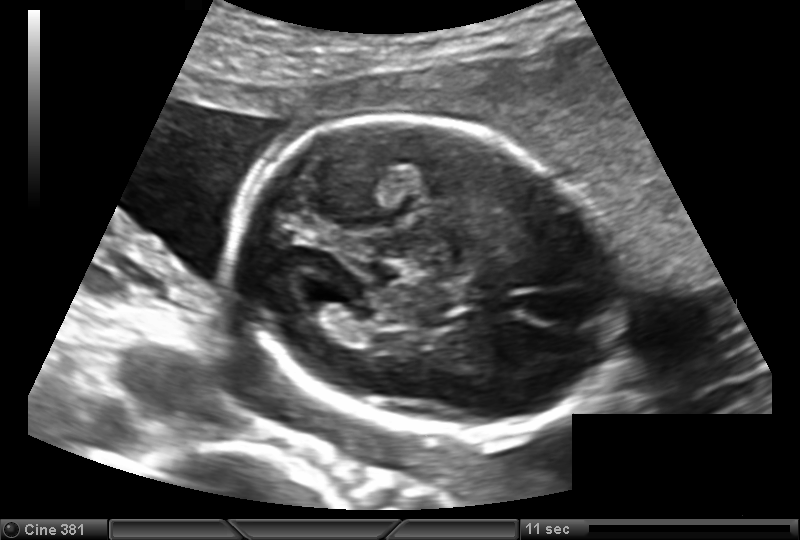
Estimate the fetal head circumference from this 2D ultrasound. Image width: 111.0 mm.

Head circumference: 161.7 mm.